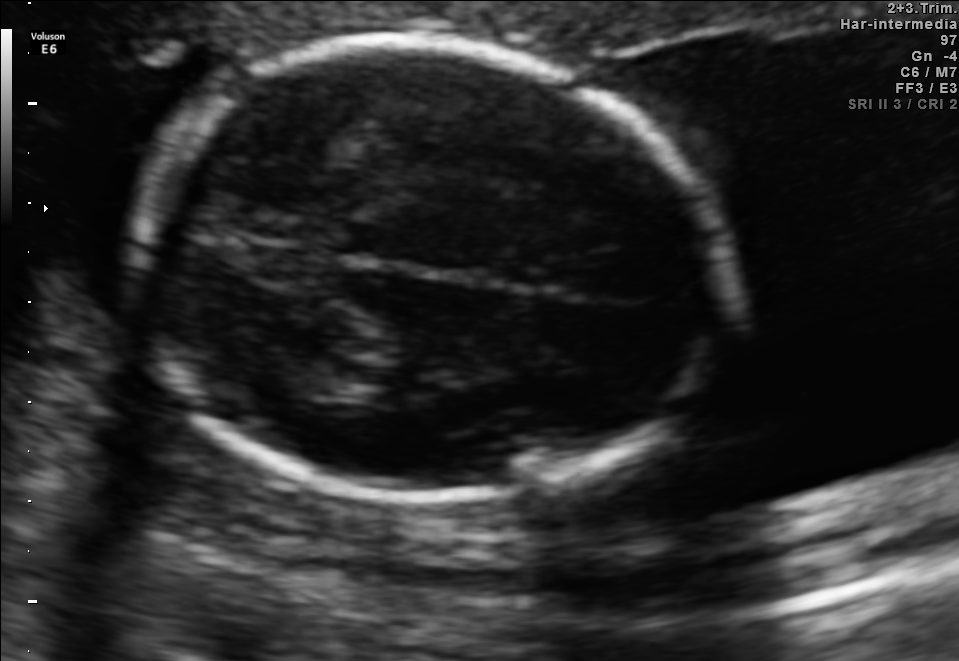
Which standard ultrasound plane is shown: fetal abdomen, fetal brain, fetal femur, fetal thorax, maternal cervix, or other? If it's fetal brain and one of the three standard brain planes (trans-thalamic, trans-cerebellum, trans-ventricular), name which.

Fetal brain (trans-thalamic plane)